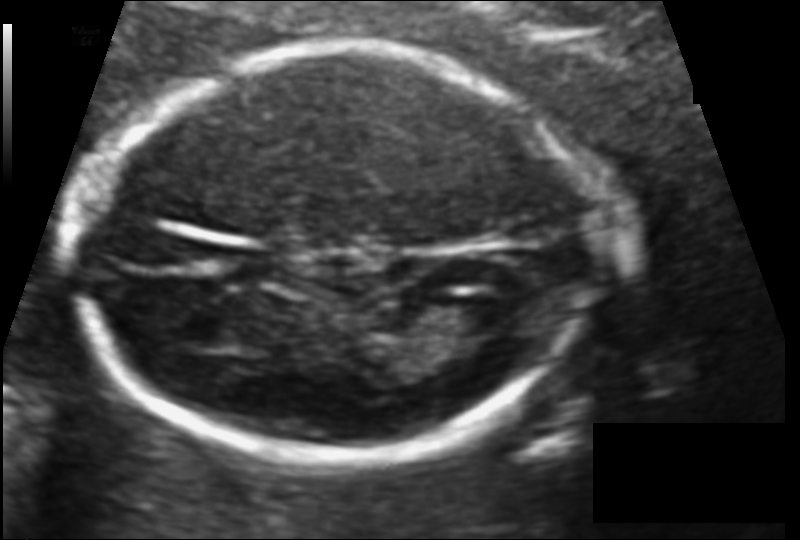
Fetal head ultrasound. Image width: 81.3 mm. Where is the lateral ventricle?

Lateral ventricle bounding box: [436,294,507,336]